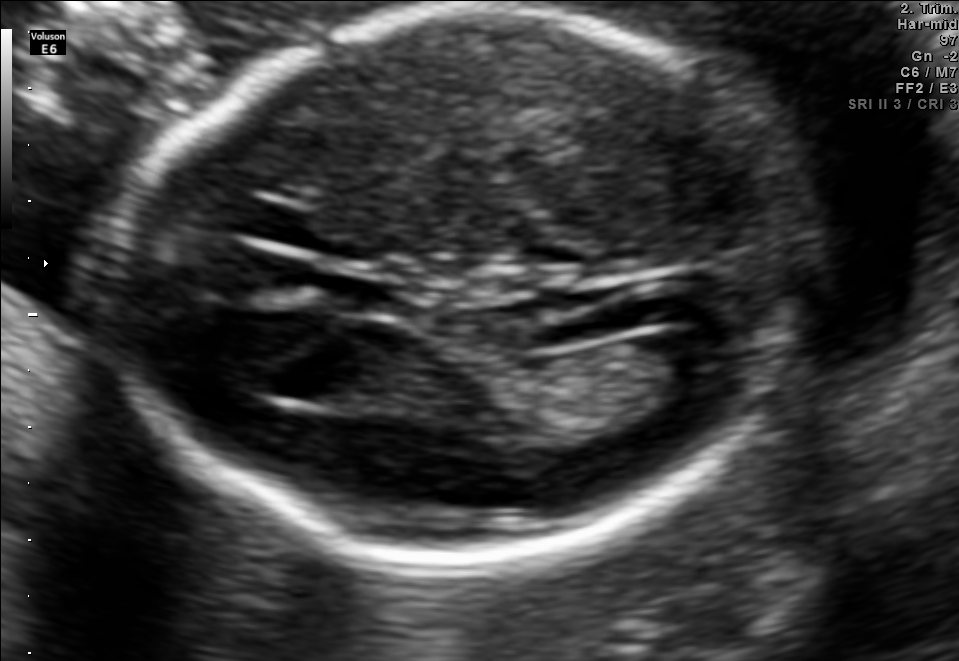
Fetal brain, trans-ventricular plane. Locate the lateral ventricle.

Lateral ventricle: [634,312,753,405]